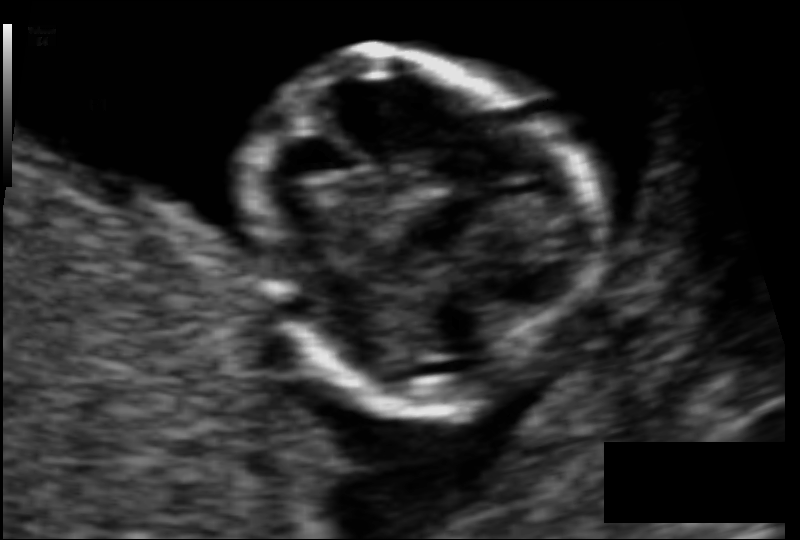
In this fetal head ultrasound, give bounding boxes for the head outline, cavum septum pellucidum (CSP), and lateral ventricle (LV), where visible. Image width: 54.6 mm.

Head: [239,59,582,398]